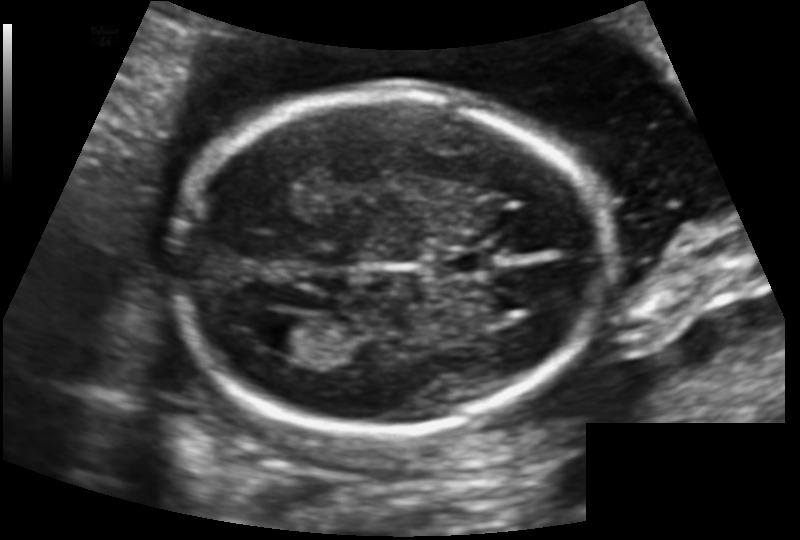
Fetal head ultrasound. Image width: 103.5 mm. Where is the fetal head?

Head bounding box: [176,92,604,433]